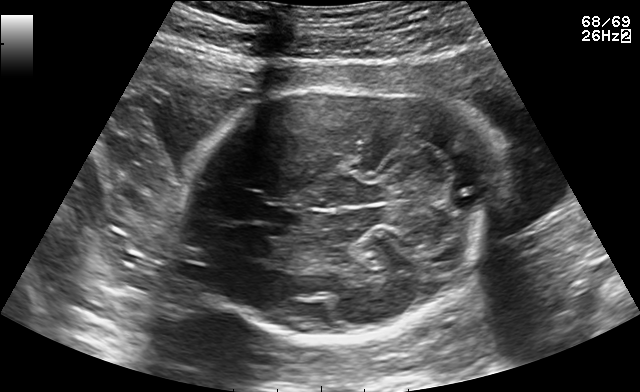
In this fetal brain, trans-cerebellum plane, give the bounding box of the fetal head.

[177,78,507,337]